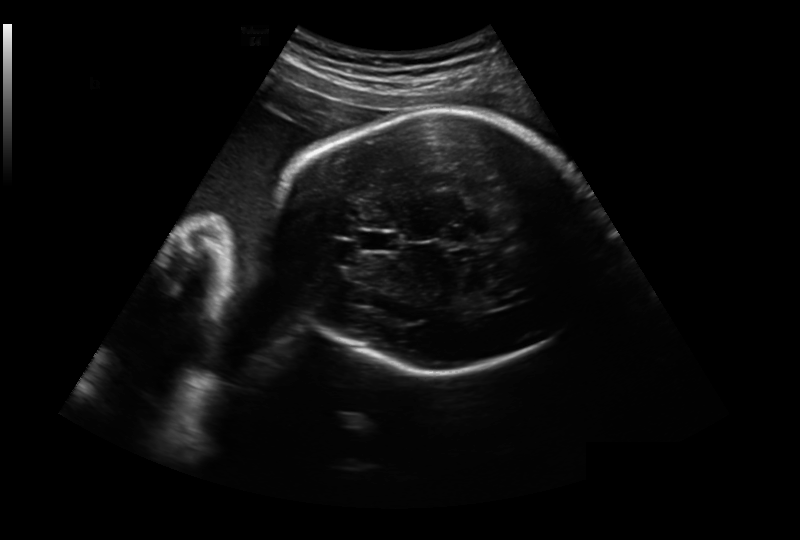
Estimate the fetal head circumference from this 2D ultrasound.

Head circumference: 264.6 mm (image width 224.7 mm).